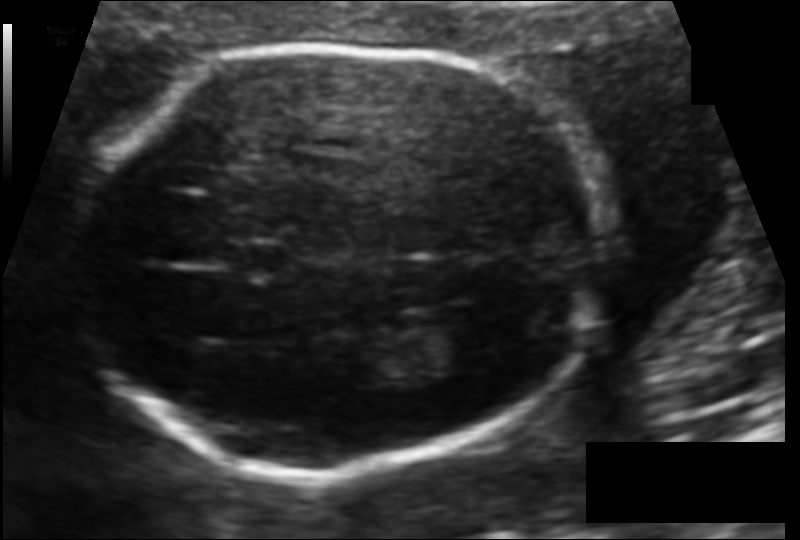
In this fetal head ultrasound, give the bounding box of the fetal head. Image width: 86.3 mm.

[72,47,606,472]